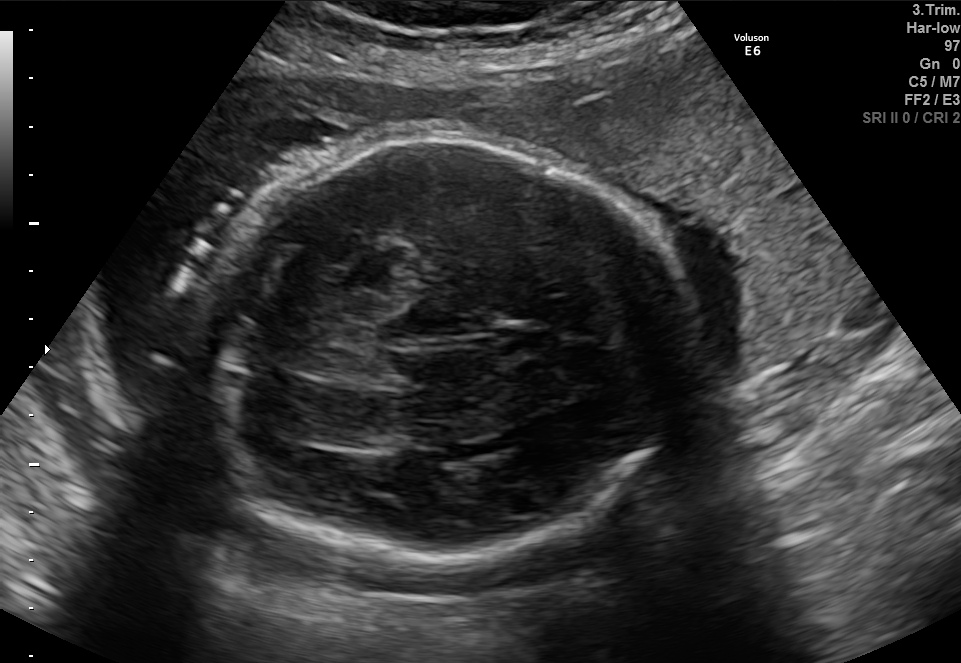
Fetal brain, trans-thalamic plane. Locate the fetal head and, if visible, the cavum septum pellucidum (CSP) and lateral ventricle (LV). Give bounding boxes as [x1,y1,x2,y2].

Head: [212,136,690,557]